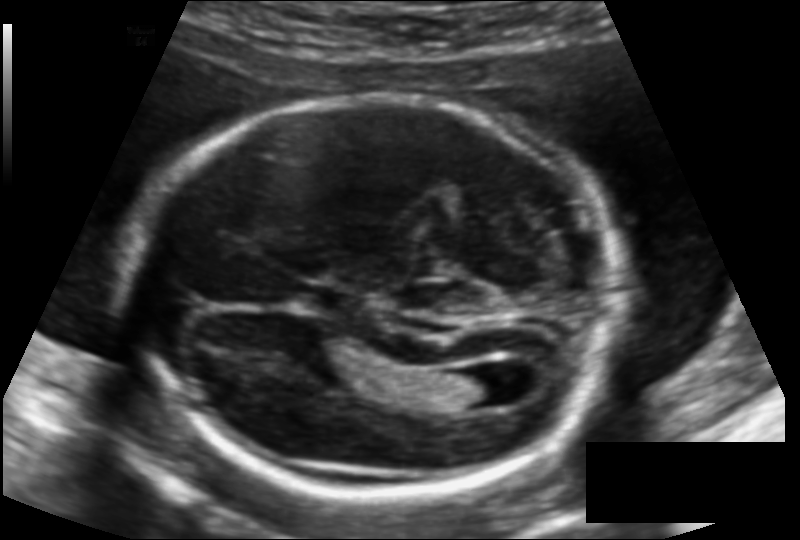
Fetal head ultrasound. Image width: 99.7 mm. Locate the fetal head.

Head: [133,95,614,494]